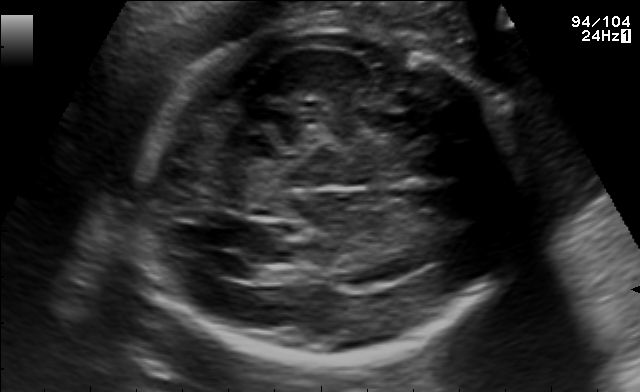
In this fetal brain, trans-ventricular plane, give bounding boxes for the head outline, cavum septum pellucidum (CSP), and lateral ventricle (LV), where visible.

Head: [124,21,544,364]